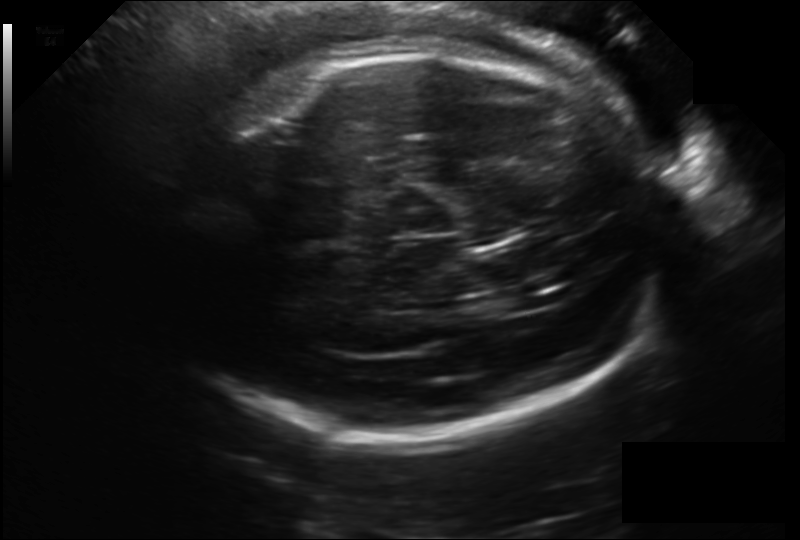
Fetal head ultrasound. Image width: 162.0 mm. Where is the fetal head?

Head bounding box: [149,47,669,438]